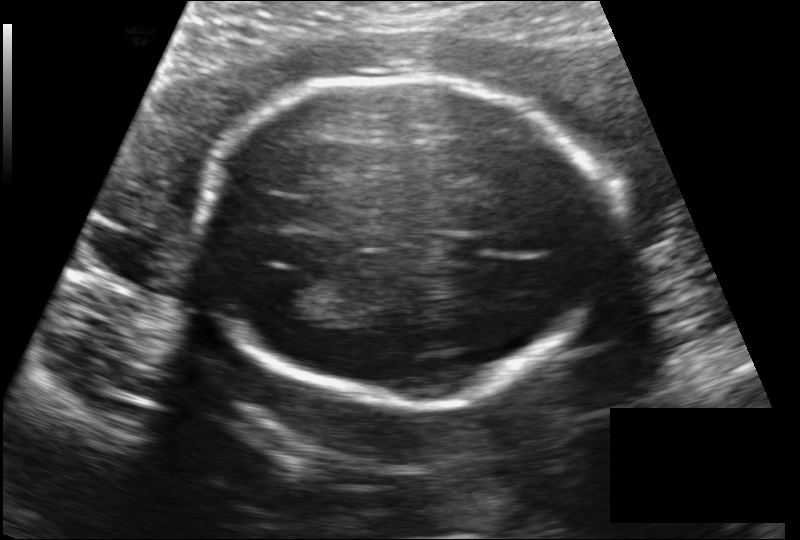
Fetal head ultrasound. Image width: 119.2 mm. Give [x1,y1,x2,y2] bounding boxes for each visible structure among: fetal head, CSP, LV.

Head: [199,73,598,402]
CSP: [444,235,488,264]
Lateral ventricle: [264,276,320,318]